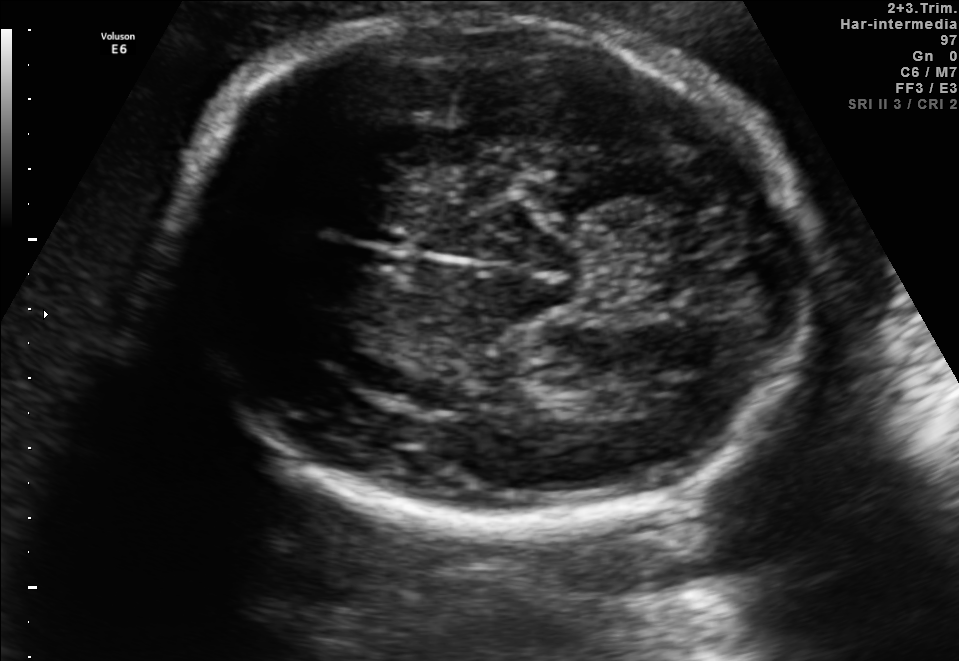
Fetal brain, trans-thalamic plane. Give [x1,y1,x2,y2] bounding boxes for each visible structure among: fetal head, CSP, LV.

Head: [170,15,809,524]